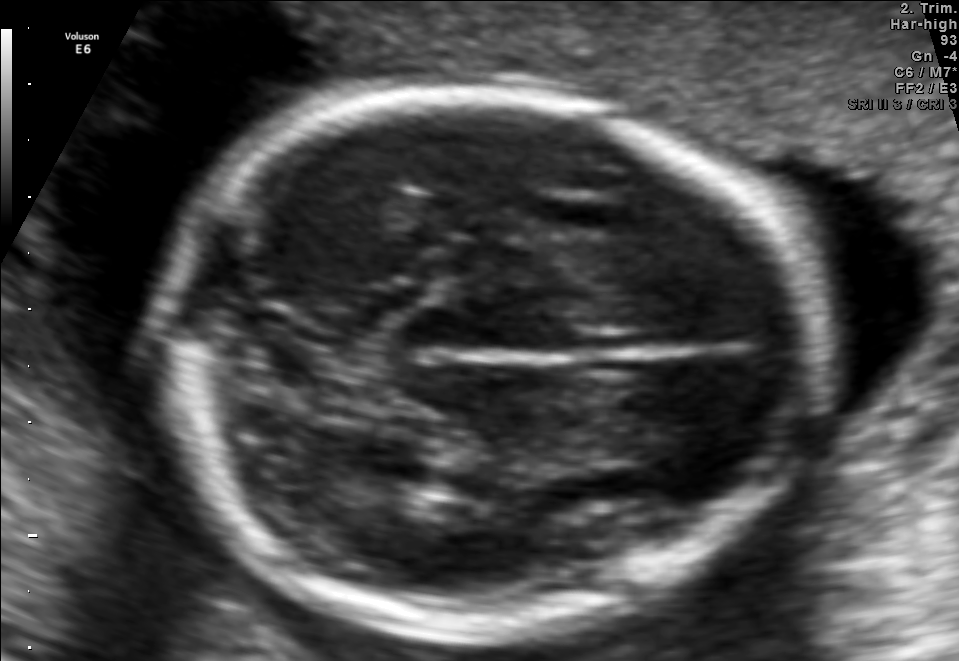
Fetal brain, trans-thalamic plane. Locate the fetal head.

Head: [149,96,816,631]